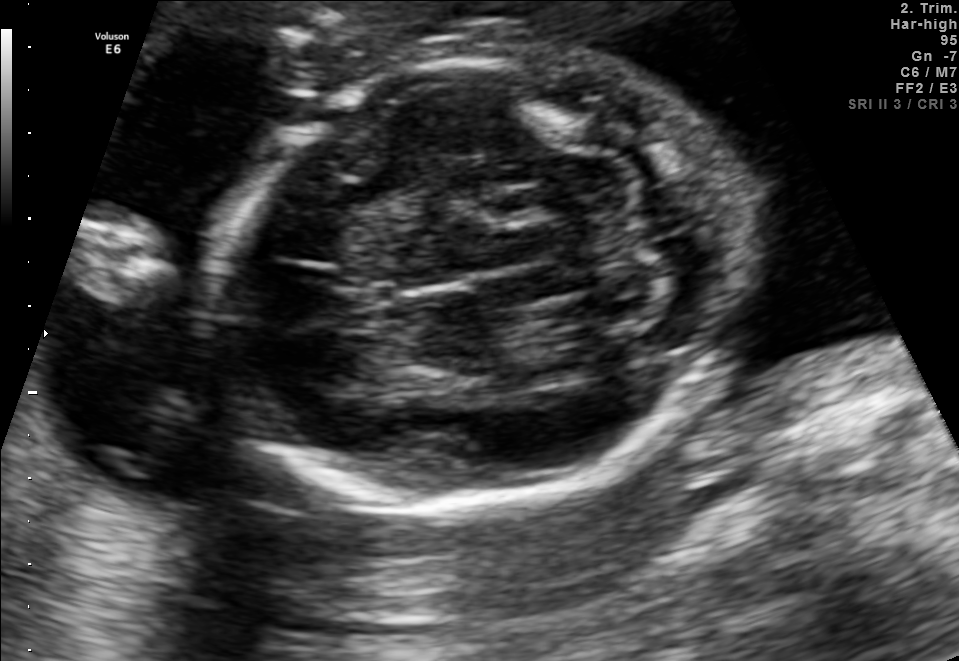
Fetal brain, trans-cerebellum plane. Locate the fetal head.

Head: [215,54,740,511]